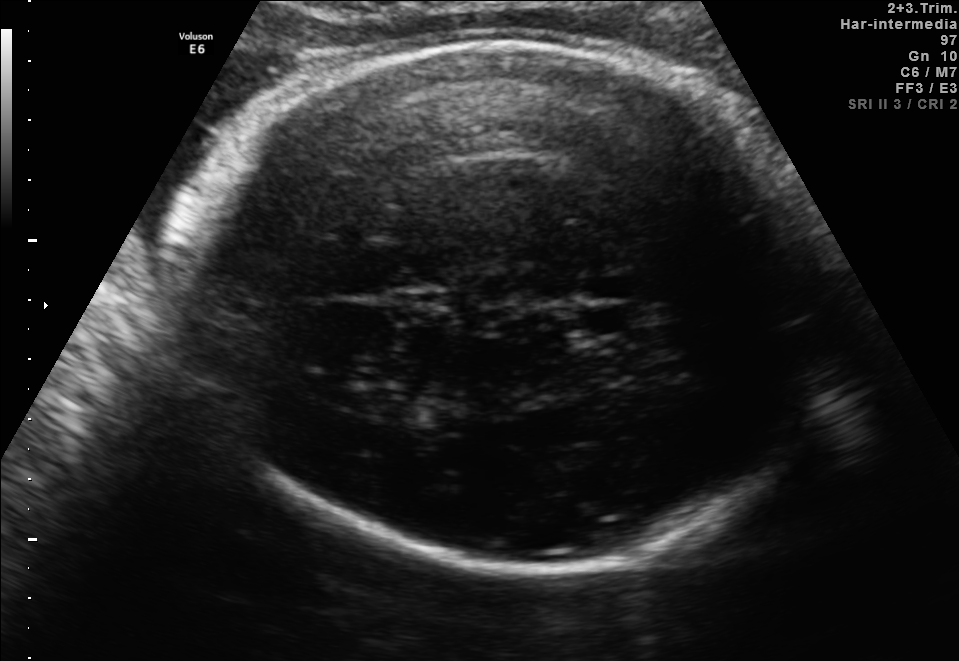
Fetal brain, trans-thalamic plane. Locate the cavum septum pellucidum.

CSP: [580,304,629,337]